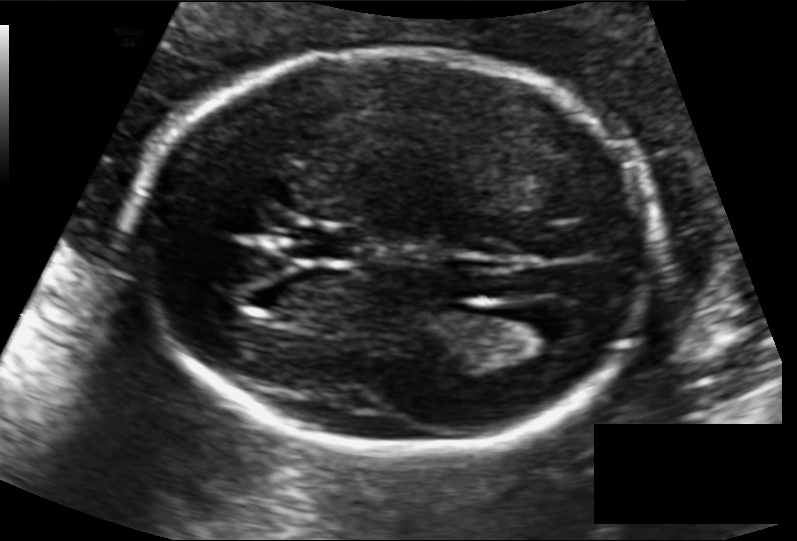
What is the fetal head circumference? Image width is 94.0 mm.

175.9 mm